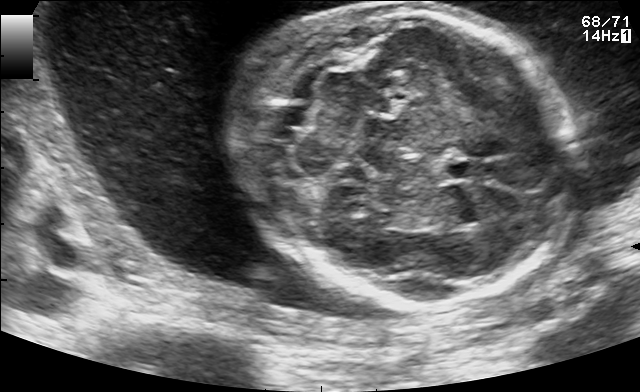
Fetal brain, trans-cerebellum plane. Locate the fetal head.

Head: [238,2,579,305]